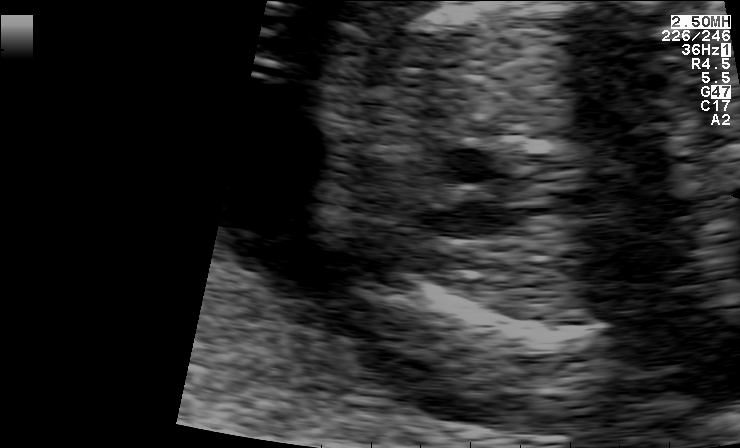
Identify the standard plane in this ultrasound image: fetal abdomen, fetal brain, fetal femur, fetal thorax, maternal cervix, or other. If it's fetal brain and one of the three standard brain planes (trans-thalamic, trans-cerebellum, trans-ventricular), name which.

Other